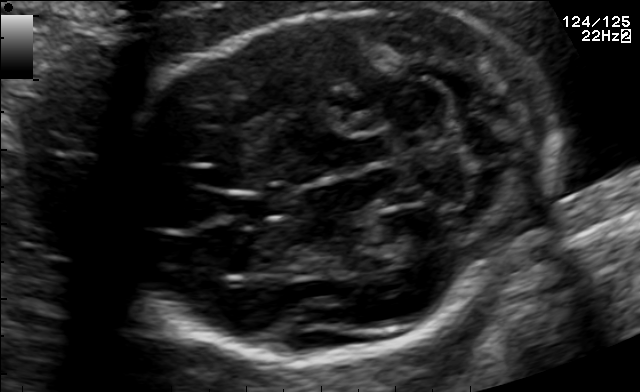
Fetal brain, trans-cerebellum plane. Locate the fetal head.

Head: [109,6,559,360]